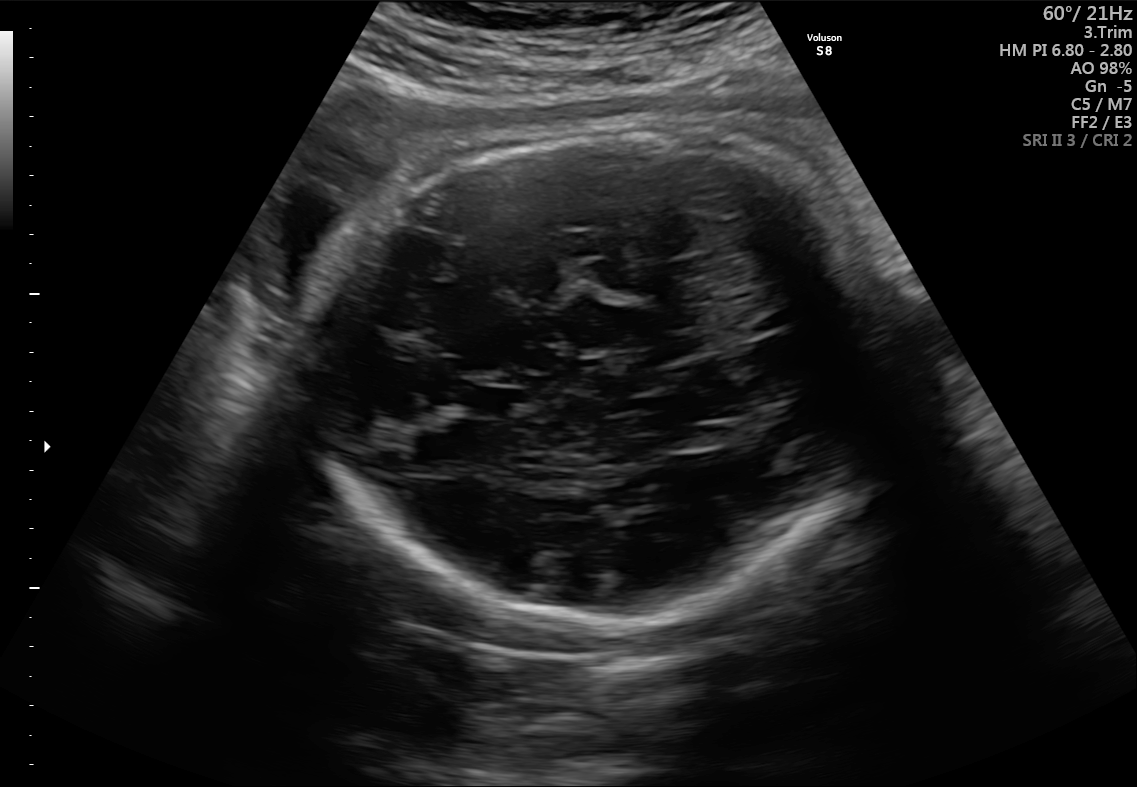
In this fetal brain, trans-thalamic plane, give the bounding box of the cavum septum pellucidum.

[474,387,525,418]